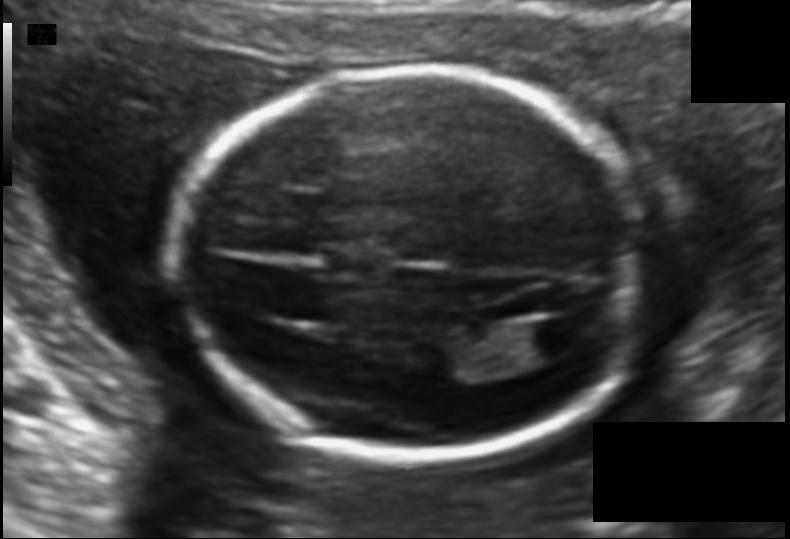
Fetal head ultrasound. Image width: 95.9 mm. Locate the fetal head and, if visible, the cavum septum pellucidum (CSP) and lateral ventricle (LV). Give bounding boxes as [x1,y1,x2,y2].

Head: [178,68,653,459]
Lateral ventricle: [508,308,595,369]